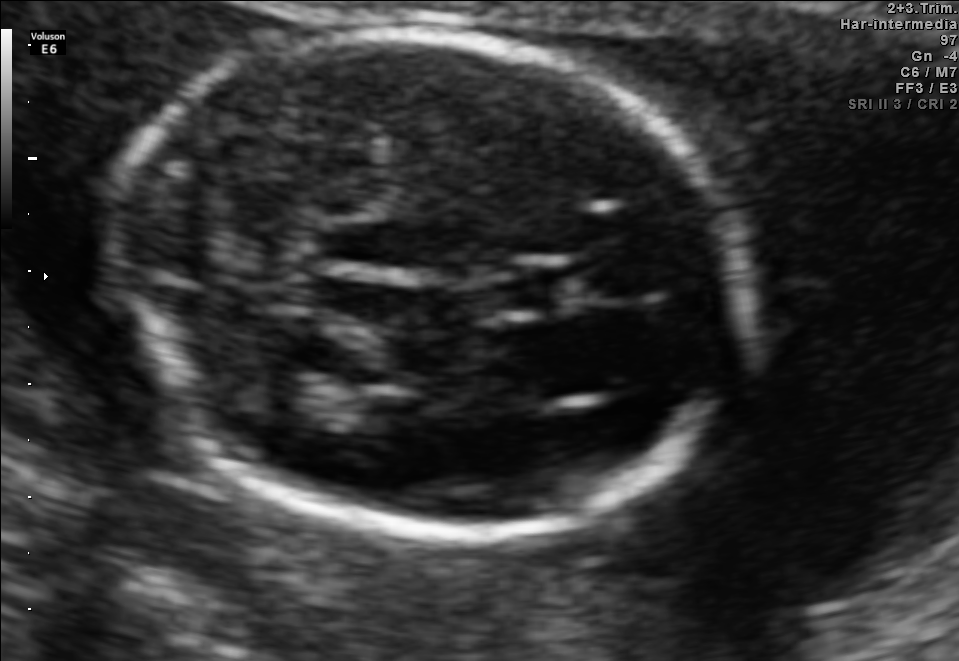
In this fetal brain, trans-thalamic plane, give the bounding box of the lateral ventricle.

[244,360,342,421]